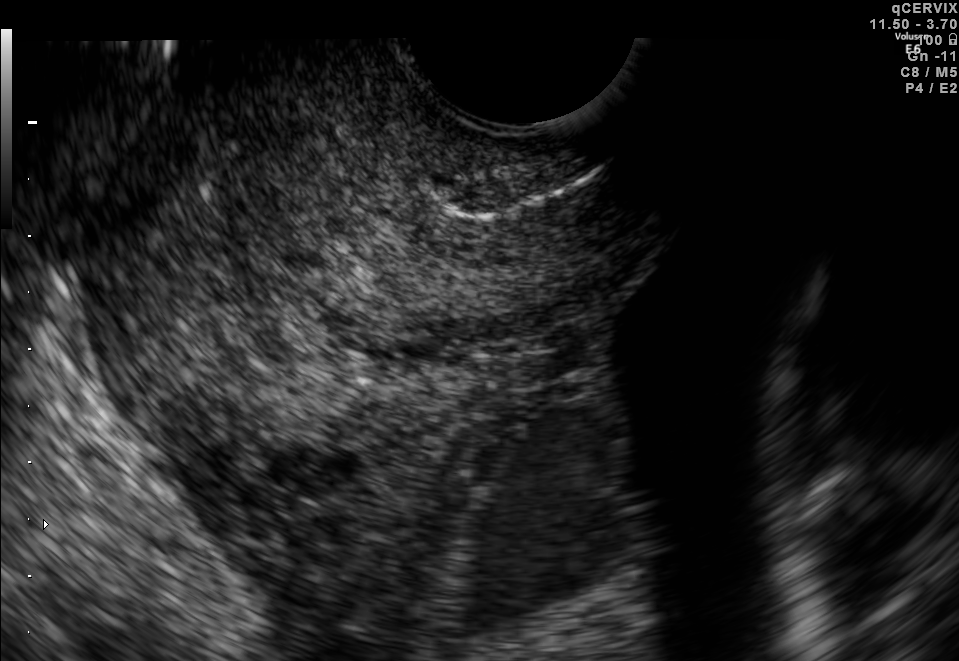
Which standard ultrasound plane is shown: fetal abdomen, fetal brain, fetal femur, fetal thorax, maternal cervix, or other? If it's fetal brain and one of the three standard brain planes (trans-thalamic, trans-cerebellum, trans-ventricular), name which.

Maternal cervix